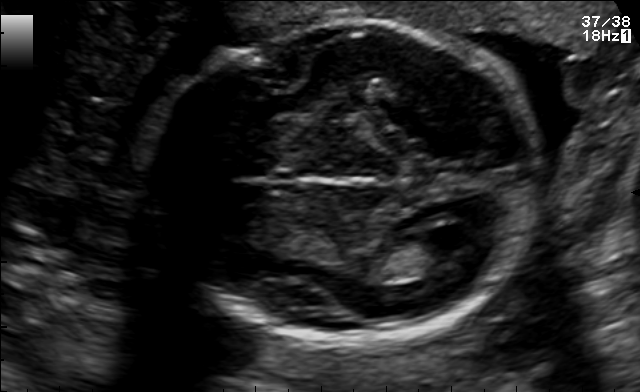
Fetal brain, trans-ventricular plane. Locate the cavum septum pellucidum.

CSP: [273,174,297,190]